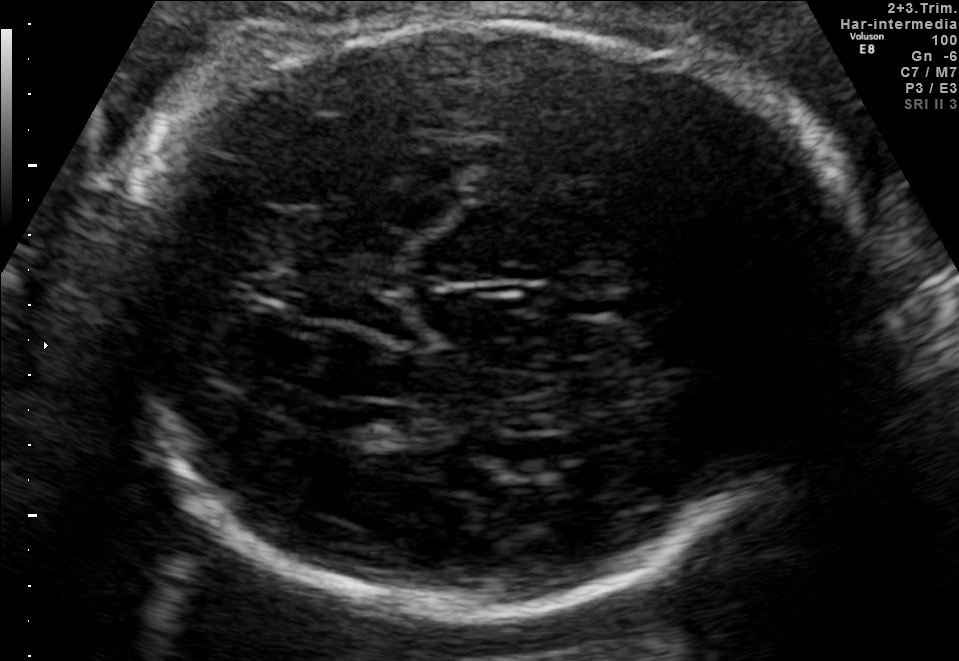
Fetal brain, trans-thalamic plane. Locate the lateral ventricle.

Lateral ventricle: [325,400,417,447]